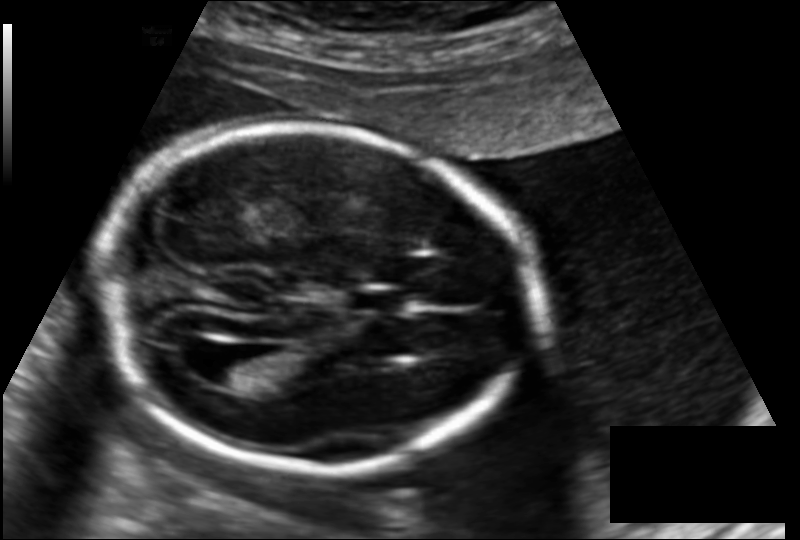
From this fetal ultrasound, estimate the head circumference (image width 115.9 mm).

Head circumference: 184.1 mm.